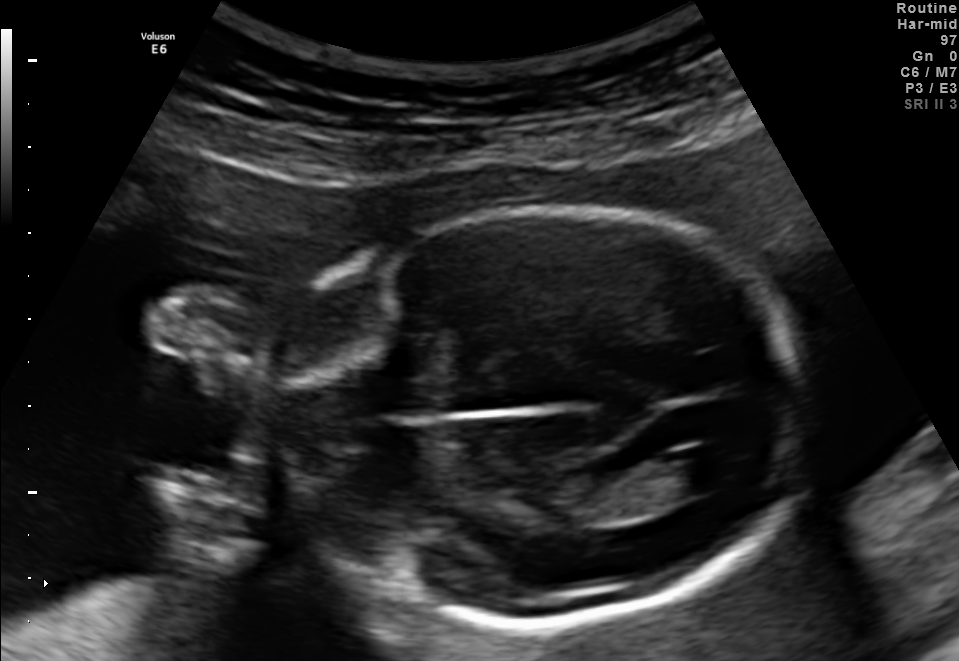
In this fetal brain, trans-ventricular plane, give the bounding box of the lateral ventricle.

[676,434,749,496]